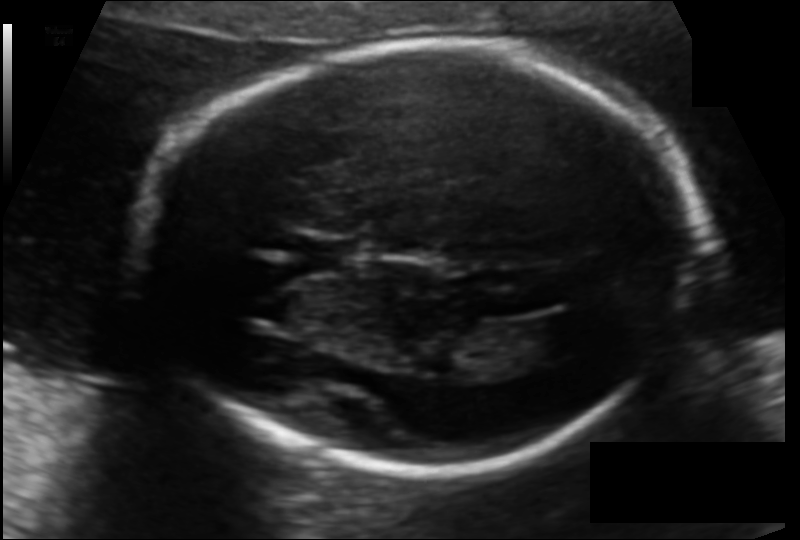
In this fetal head ultrasound, give the bounding box of the cavum septum pellucidum. Image width: 97.4 mm.

[302,236,360,274]